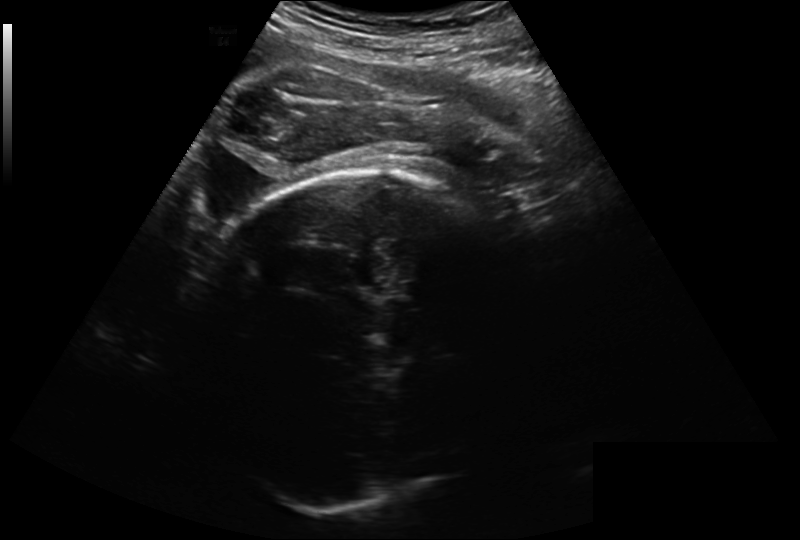
In this fetal head ultrasound, give the bounding box of the fetal head. Image width: 208.2 mm.

[181,170,536,512]